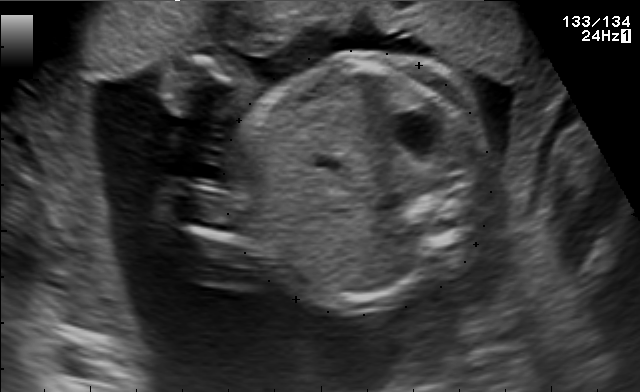
Which standard ultrasound plane is shown: fetal abdomen, fetal brain, fetal femur, fetal thorax, maternal cervix, or other? If it's fetal brain and one of the three standard brain planes (trans-thalamic, trans-cerebellum, trans-ventricular), name which.

Other